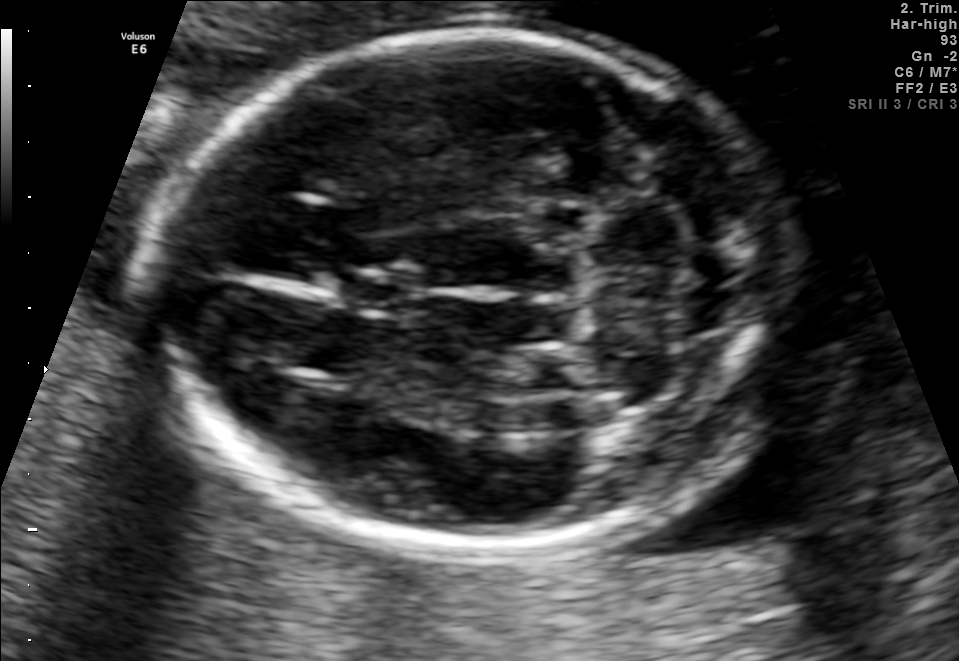
Fetal brain, trans-cerebellum plane. Locate the cavum septum pellucidum.

CSP: [337,267,423,317]